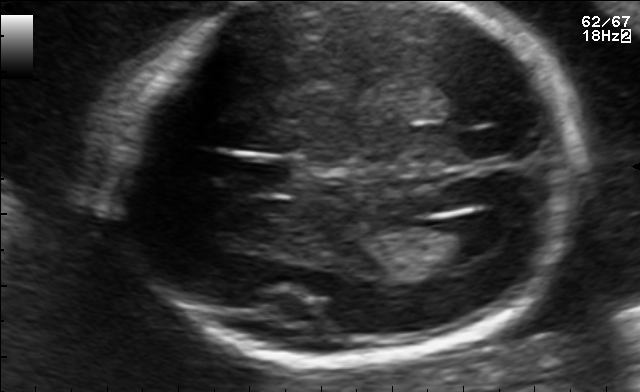
Fetal brain, trans-ventricular plane. Where is the cavum septum pellucidum?

CSP bounding box: [226,160,293,189]